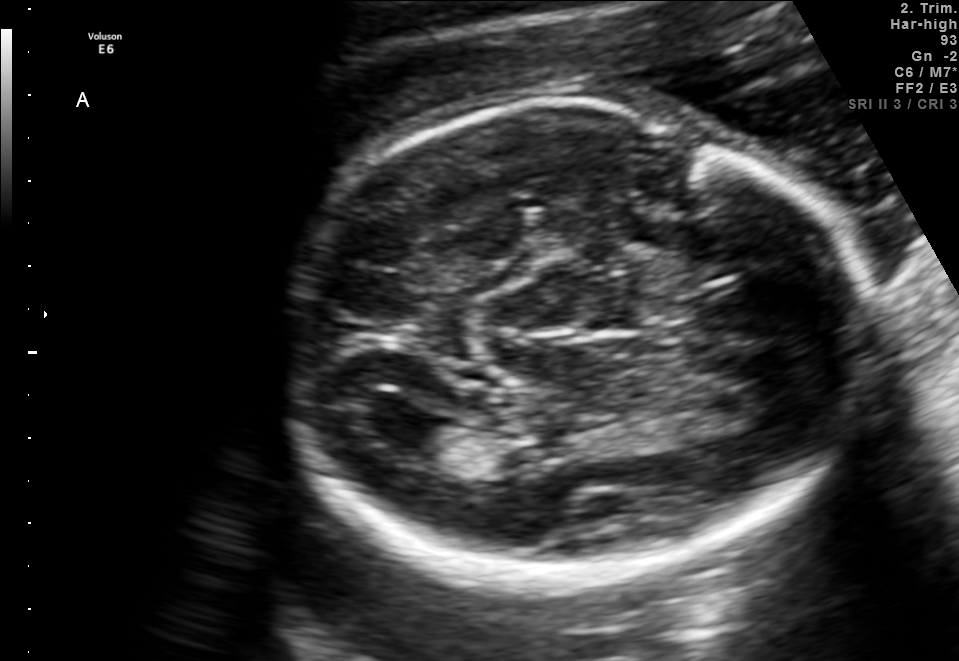
Fetal brain, trans-ventricular plane. Locate the fetal head.

Head: [271,101,880,598]